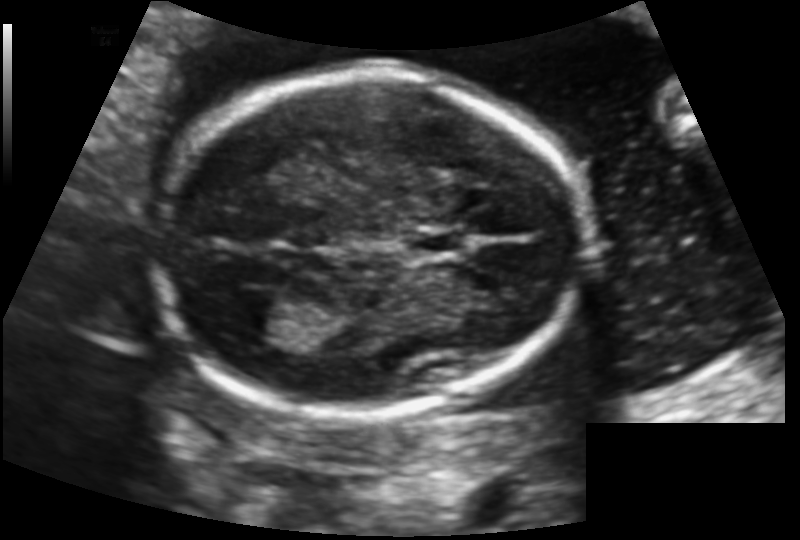
In this fetal head ultrasound, give bounding boxes for the head outline, cavum septum pellucidum (CSP), and lateral ventricle (LV), where visible. Image width: 103.6 mm.

Head: [152,68,585,413]
CSP: [402,228,469,260]
Lateral ventricle: [232,294,301,341]